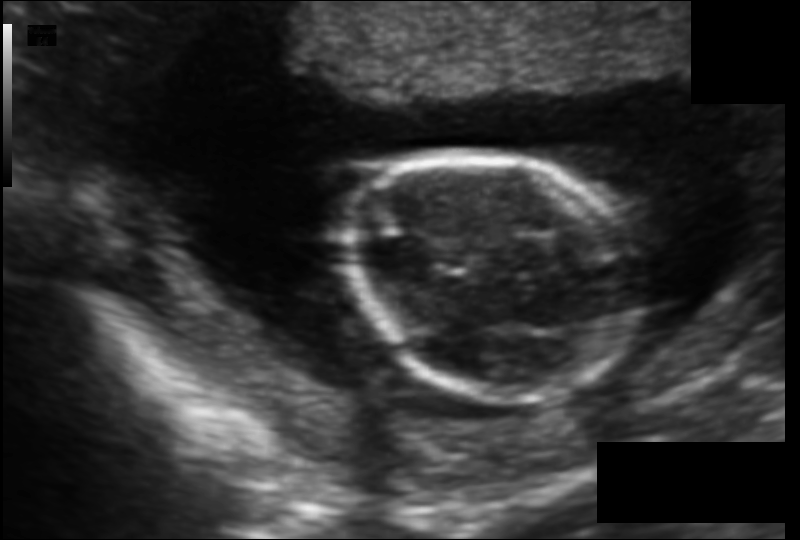
From this fetal ultrasound, estimate the head circumference (image width 92.1 mm).

Head circumference: 99.4 mm.